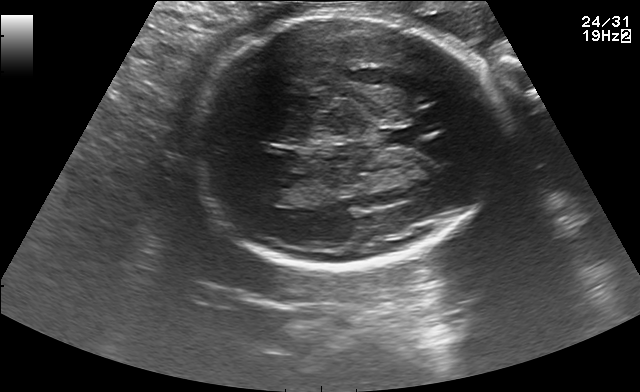
Fetal brain, trans-thalamic plane. Where is the fetal head?

Head bounding box: [193,12,495,269]